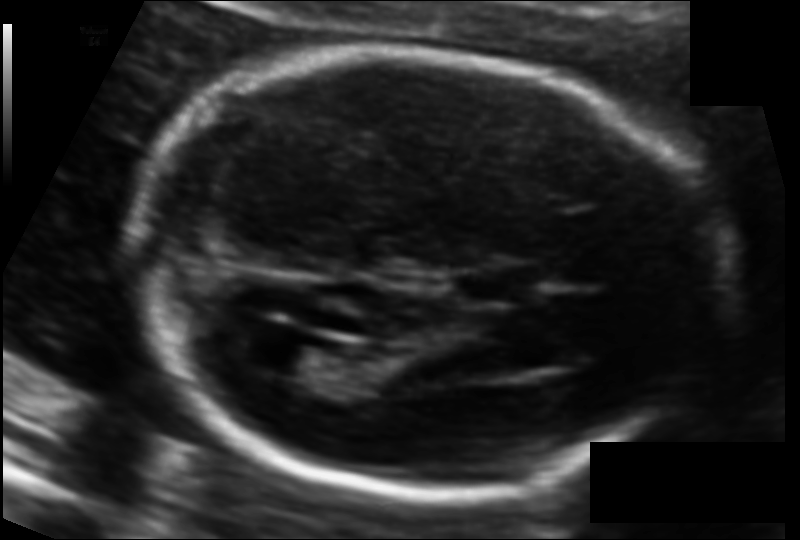
Estimate the fetal head circumference from this 2D ultrasound. Image width: 82.9 mm.

Head circumference: 174.0 mm.